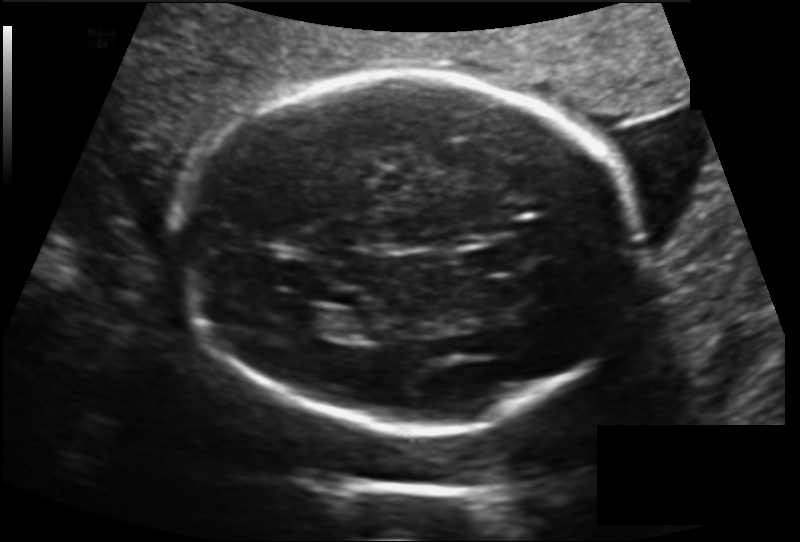
From this fetal ultrasound, estimate the head circumference (image width 127.7 mm).

Head circumference: 212.1 mm.